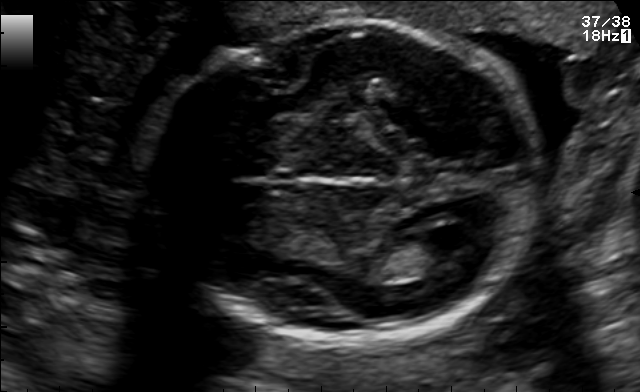
Fetal brain, trans-ventricular plane. Locate the fetal head.

Head: [141,9,553,351]